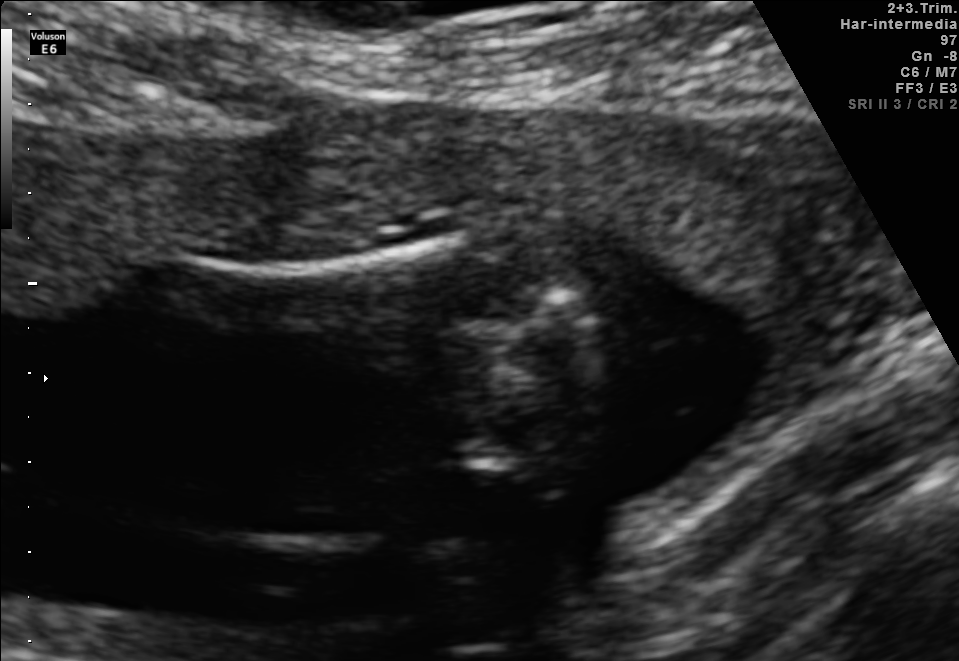
Which standard ultrasound plane is shown: fetal abdomen, fetal brain, fetal femur, fetal thorax, maternal cervix, or other? If it's fetal brain and one of the three standard brain planes (trans-thalamic, trans-cerebellum, trans-ventricular), name which.

Fetal femur